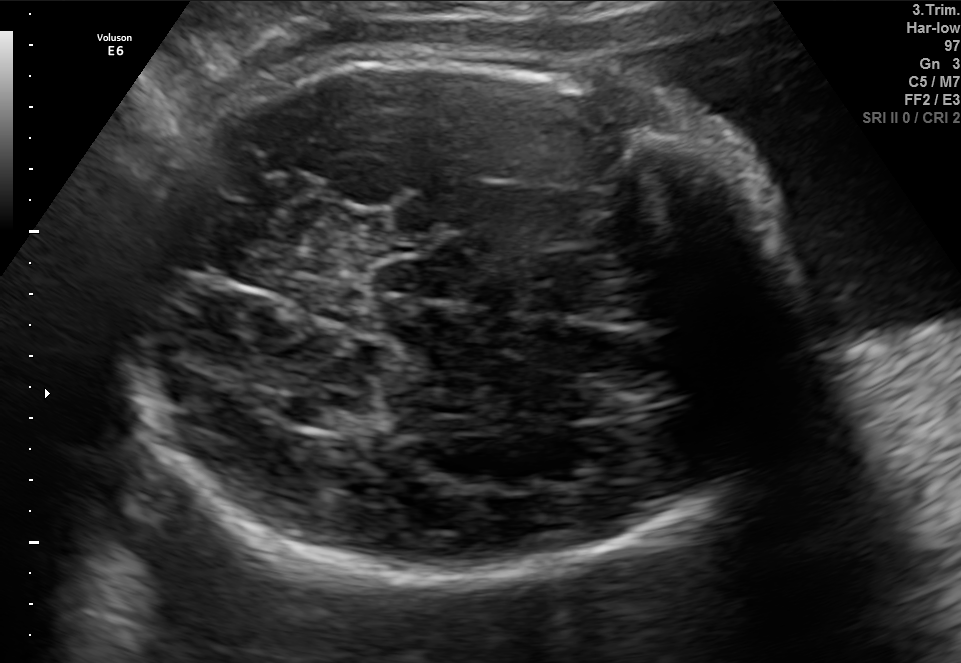
Fetal brain, trans-thalamic plane. Locate the fetal head.

Head: [107,45,804,584]